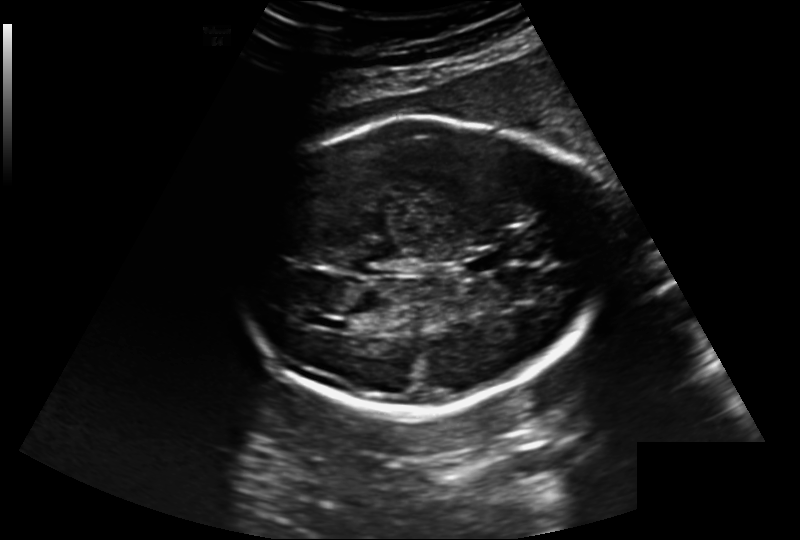
Fetal head ultrasound. Image width: 175.6 mm. Where is the lateral ventricle?

Lateral ventricle bounding box: [315,314,351,334]